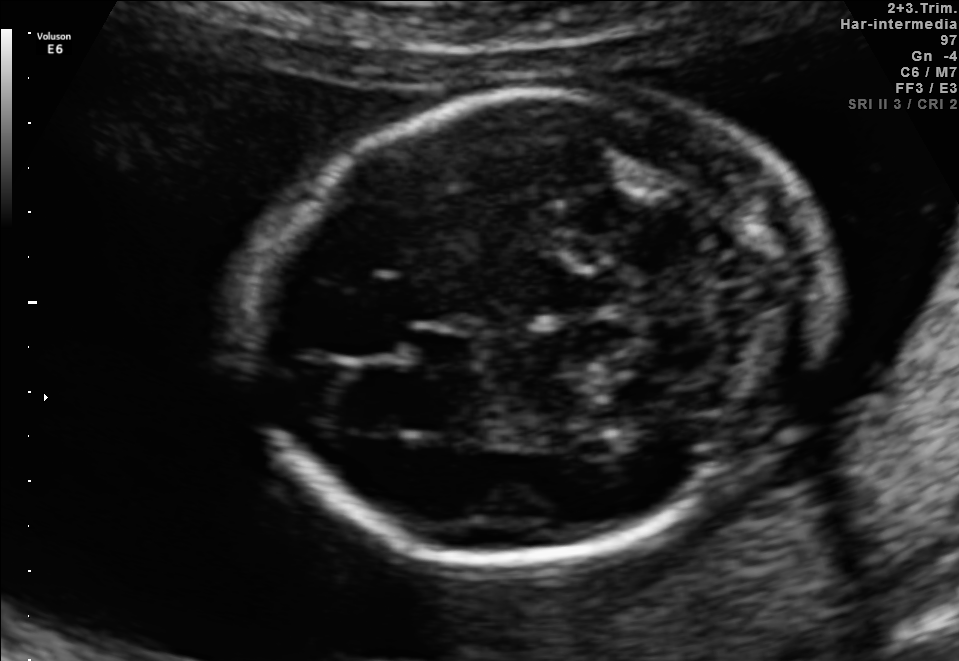
In this fetal brain, trans-cerebellum plane, give the bounding box of the fetal head.

[253,89,826,562]